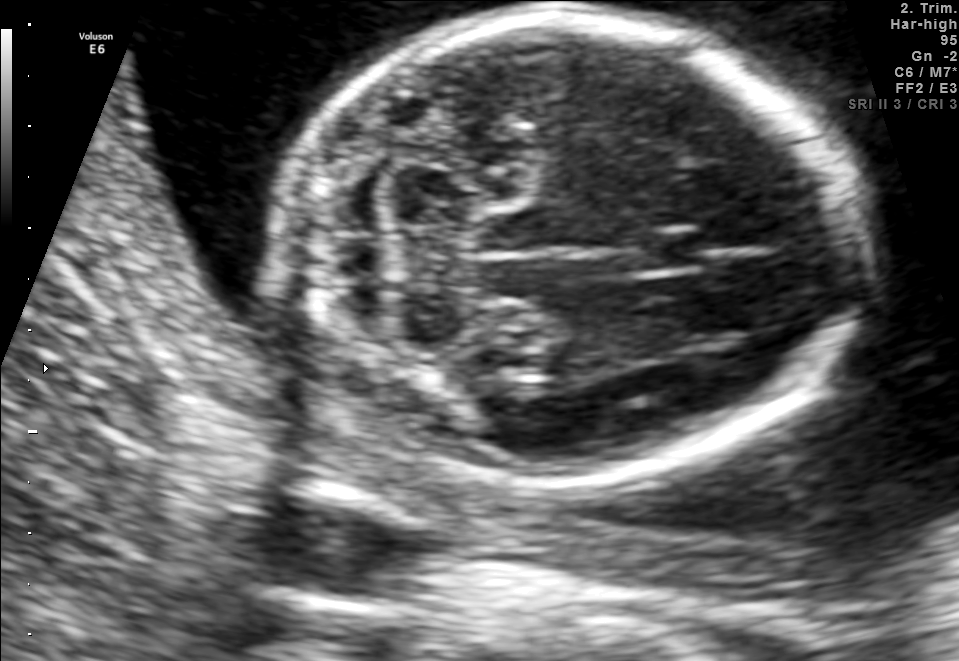
In this fetal brain, trans-cerebellum plane, give bounding boxes for the head outline, cavum septum pellucidum (CSP), and lateral ventricle (LV), where visible.

Head: [275,16,856,477]
CSP: [624,225,705,277]